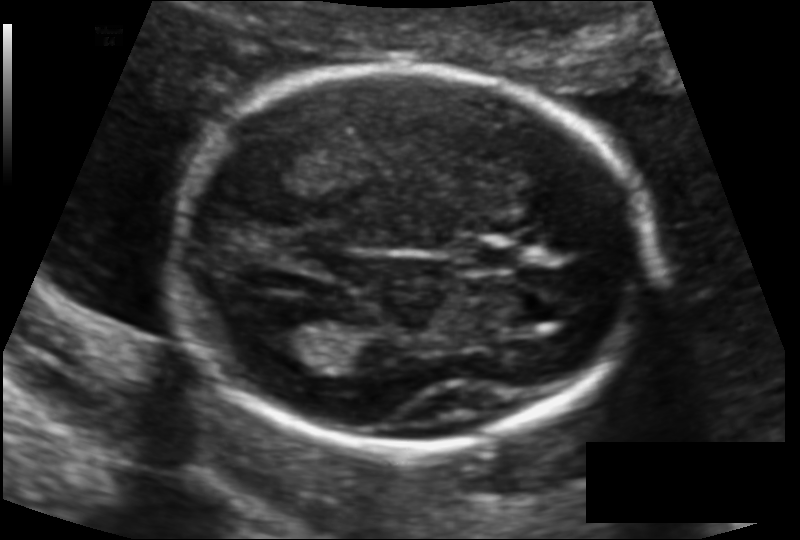
Fetal head ultrasound. Image width: 93.3 mm. Locate the fetal head and, if visible, the cavum septum pellucidum (CSP) and lateral ventricle (LV). Give bounding boxes as [x1,y1,x2,y2].

Head: [172,68,652,448]
CSP: [461,240,516,271]
Lateral ventricle: [247,297,338,371]